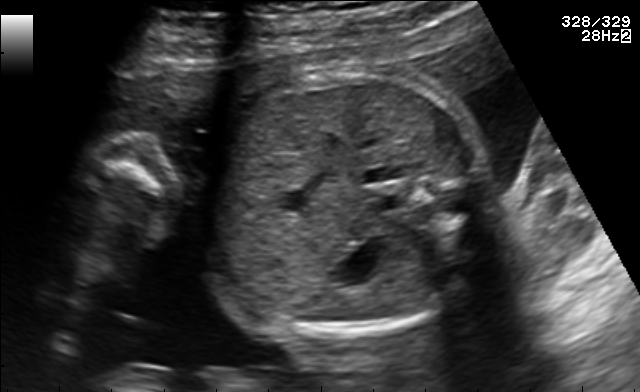
Classify this ultrasound image as one of these — fetal abdomen, fetal brain, fetal femur, fetal thorax, maternal cervix, or other. If it's fetal brain and one of the three standard brain planes (trans-thalamic, trans-cerebellum, trans-ventricular), name which.

Fetal abdomen